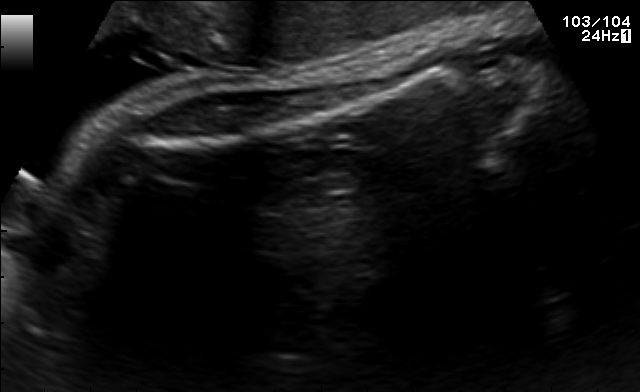
Classify this ultrasound image as one of these — fetal abdomen, fetal brain, fetal femur, fetal thorax, maternal cervix, or other. If it's fetal brain and one of the three standard brain planes (trans-thalamic, trans-cerebellum, trans-ventricular), name which.

Fetal femur